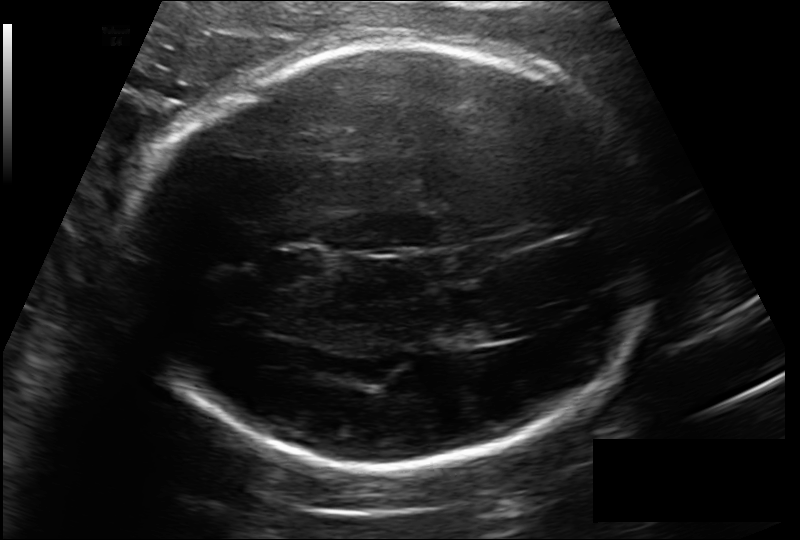
Fetal head ultrasound. Image width: 148.1 mm. Locate the lateral ventricle.

Lateral ventricle: [459,318,510,347]